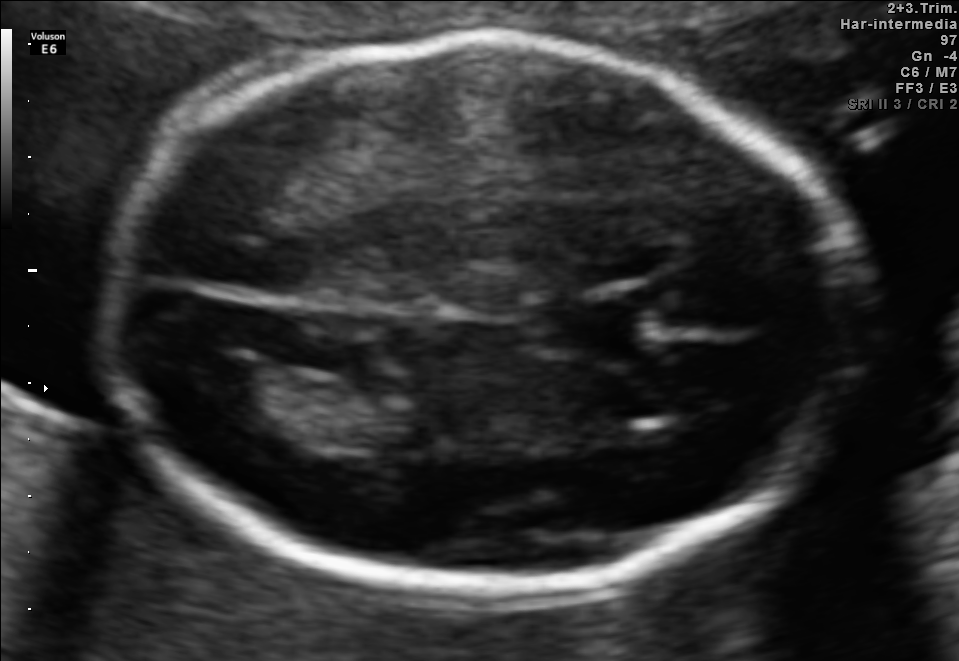
In this fetal brain, trans-ventricular plane, give bounding boxes for the head outline, cavum septum pellucidum (CSP), and lateral ventricle (LV), where visible.

Head: [96,30,869,593]
CSP: [523,298,649,351]